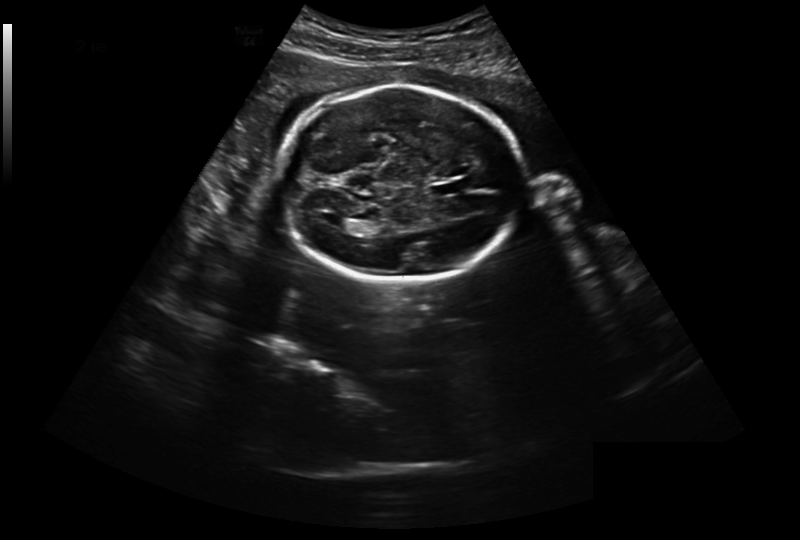
In this fetal head ultrasound, give the bounding box of the lateral ventricle. Image width: 241.1 mm.

[324,212,351,233]